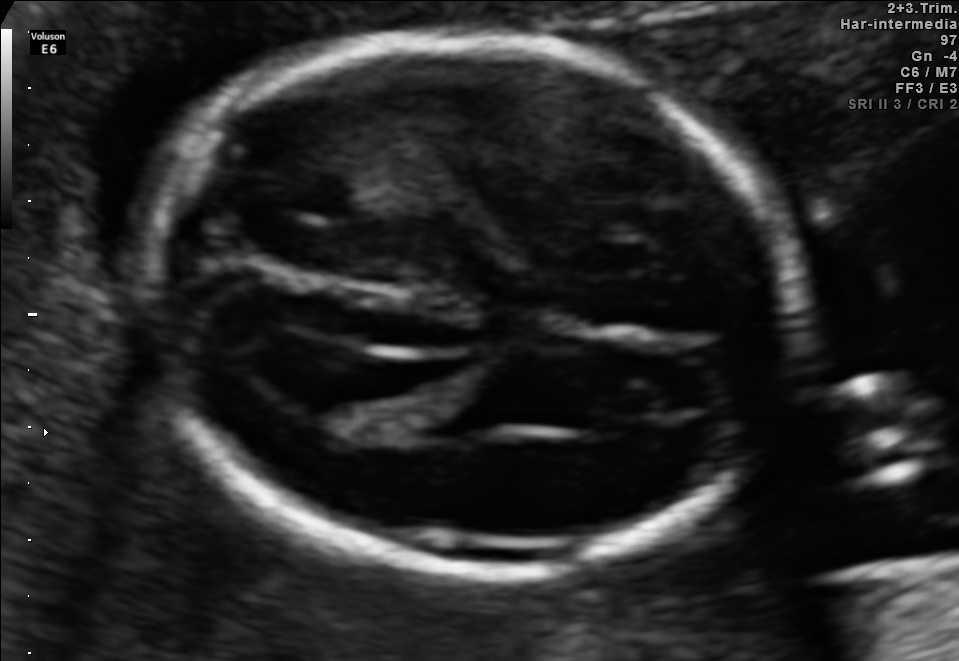
In this fetal brain, trans-ventricular plane, give bounding boxes for the head outline, cavum septum pellucidum (CSP), and lateral ventricle (LV), where visible.

Head: [134,27,821,590]